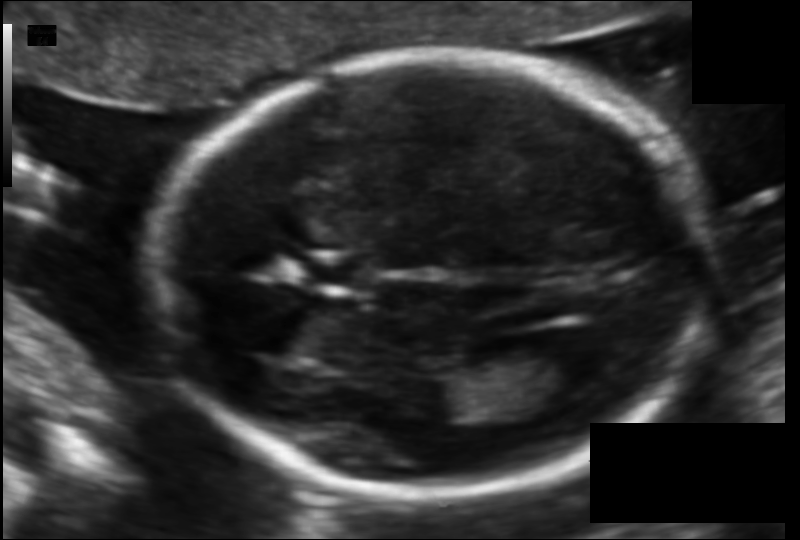
Fetal head ultrasound. Image width: 83.8 mm. Locate the cavum septum pellucidum.

CSP: [306,254,374,289]